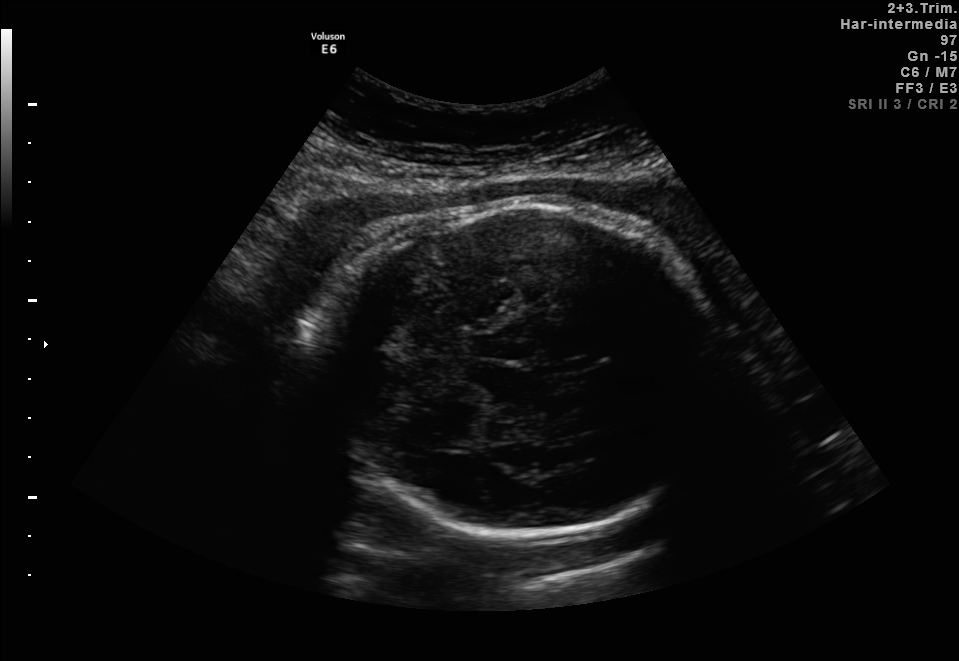
In this fetal brain, trans-thalamic plane, give the bounding box of the fetal head.

[310,198,721,539]